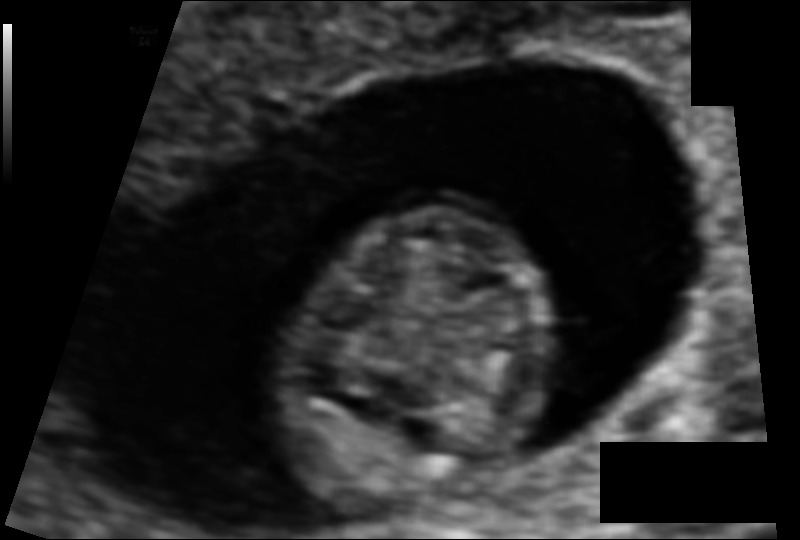
Estimate the fetal head circumference from this 2D ultrasound.

Head circumference: 67.1 mm (image width 58.4 mm).